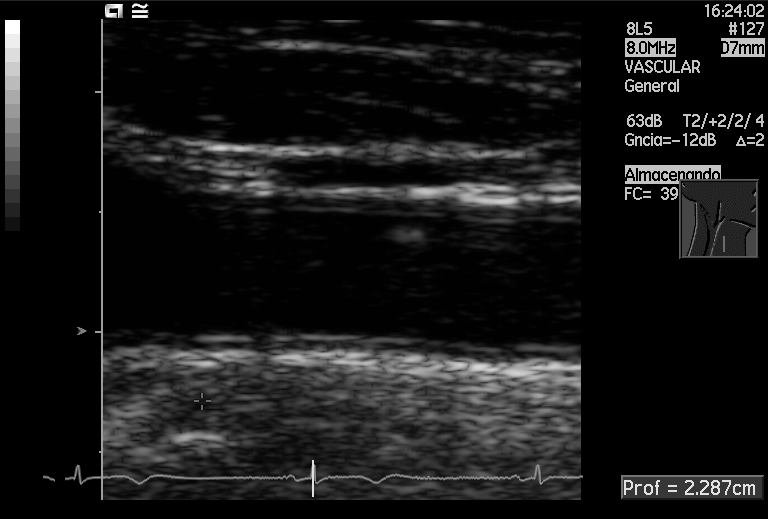
Which standard ultrasound plane is shown: fetal abdomen, fetal brain, fetal femur, fetal thorax, maternal cervix, or other? If it's fetal brain and one of the three standard brain planes (trans-thalamic, trans-cerebellum, trans-ventricular), name which.

Other